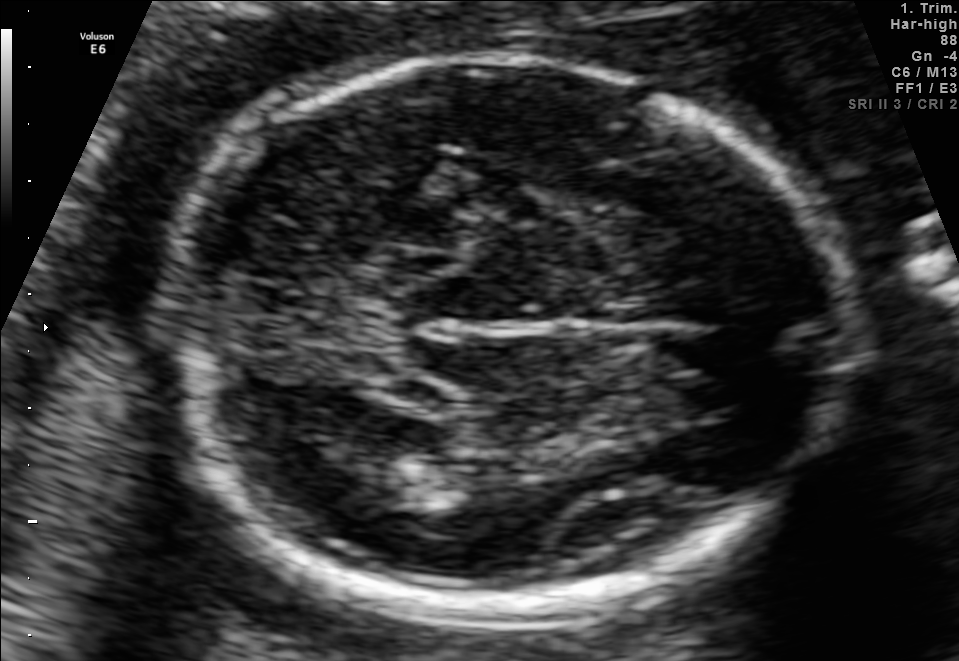
In this fetal brain, trans-thalamic plane, give bounding boxes for the head outline, cavum septum pellucidum (CSP), and lateral ventricle (LV), where visible.

Head: [164,58,853,613]